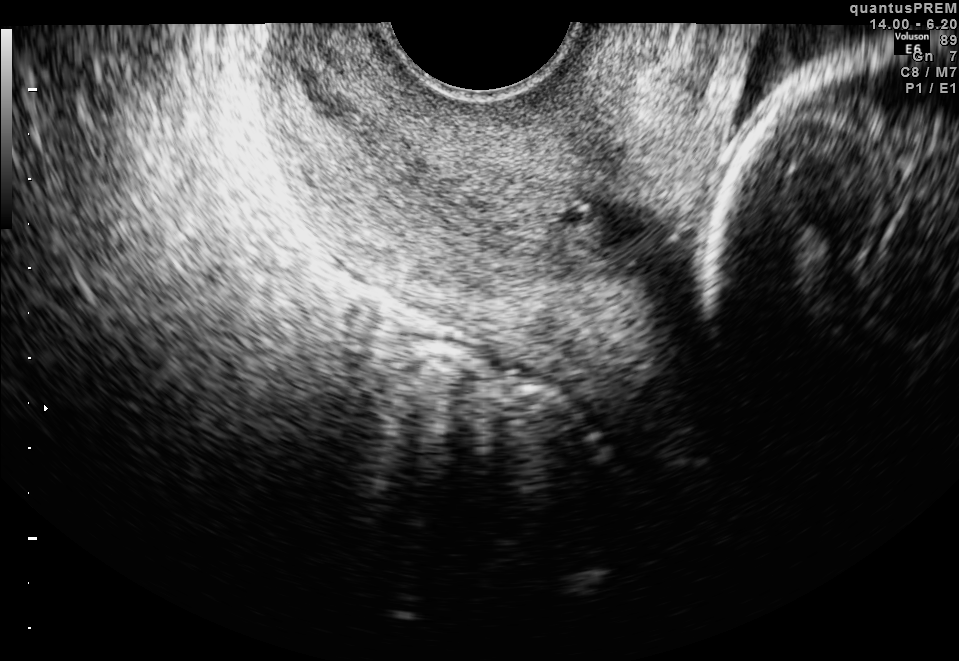
Identify the standard plane in this ultrasound image: fetal abdomen, fetal brain, fetal femur, fetal thorax, maternal cervix, or other. If it's fetal brain and one of the three standard brain planes (trans-thalamic, trans-cerebellum, trans-ventricular), name which.

Maternal cervix